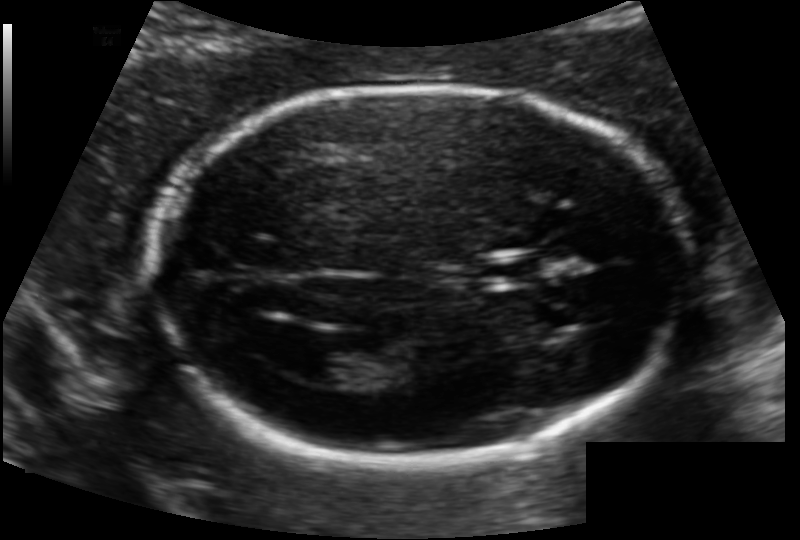
Fetal head ultrasound. Image width: 94.1 mm. Locate the cavum septum pellucidum.

CSP: [477,252,544,287]